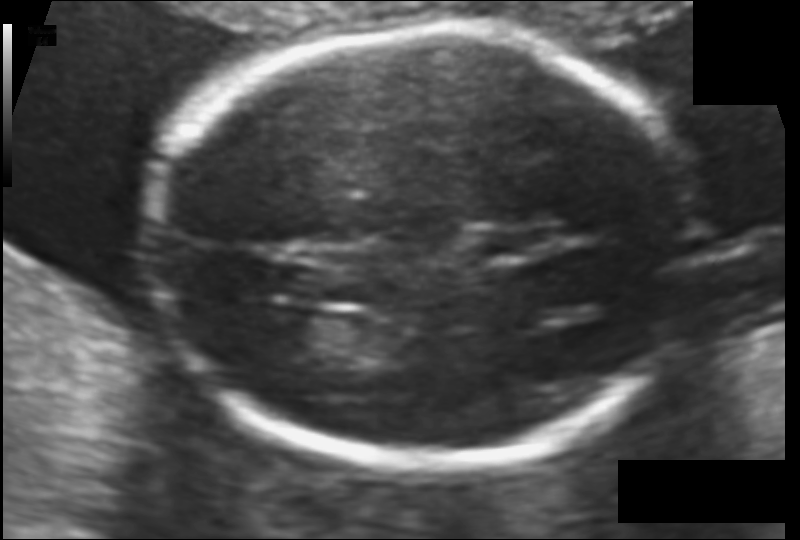
Fetal head ultrasound. Image width: 82.1 mm. Locate the fetal head.

Head: [149,29,697,465]